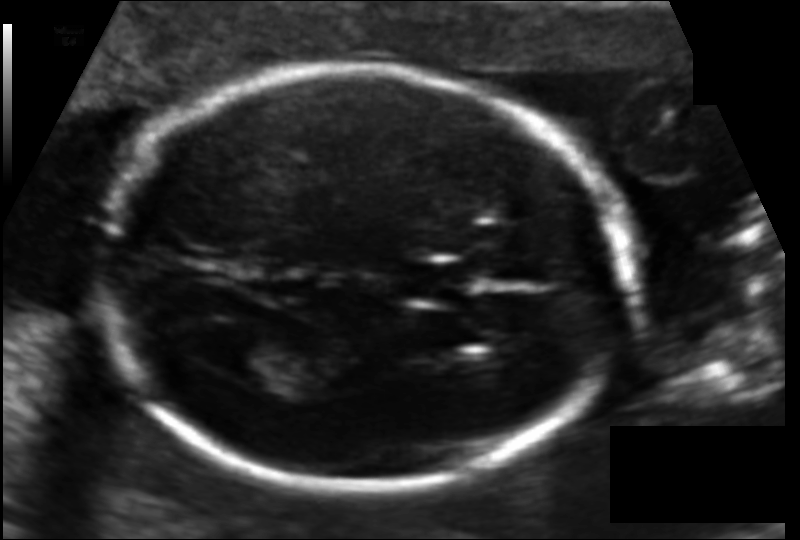
Estimate the fetal head circumference from this 2D ultrasound. Image width: 91.0 mm.

Head circumference: 175.0 mm.